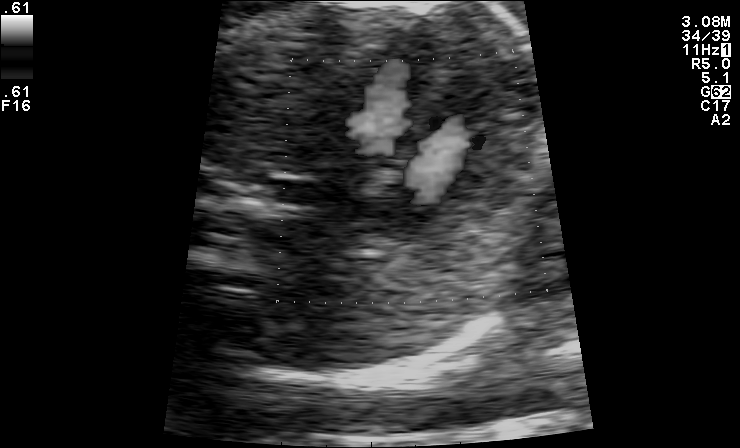
Classify this ultrasound image as one of these — fetal abdomen, fetal brain, fetal femur, fetal thorax, maternal cervix, or other. If it's fetal brain and one of the three standard brain planes (trans-thalamic, trans-cerebellum, trans-ventricular), name which.

Other